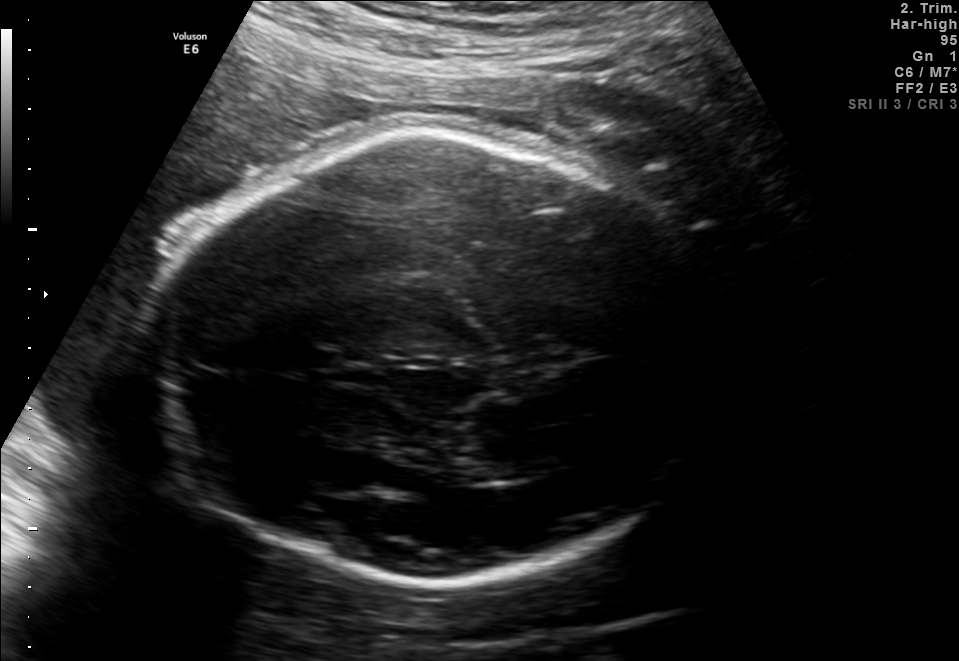
Fetal brain, trans-thalamic plane. Where is the fetal head?

Head bounding box: [141,127,714,578]